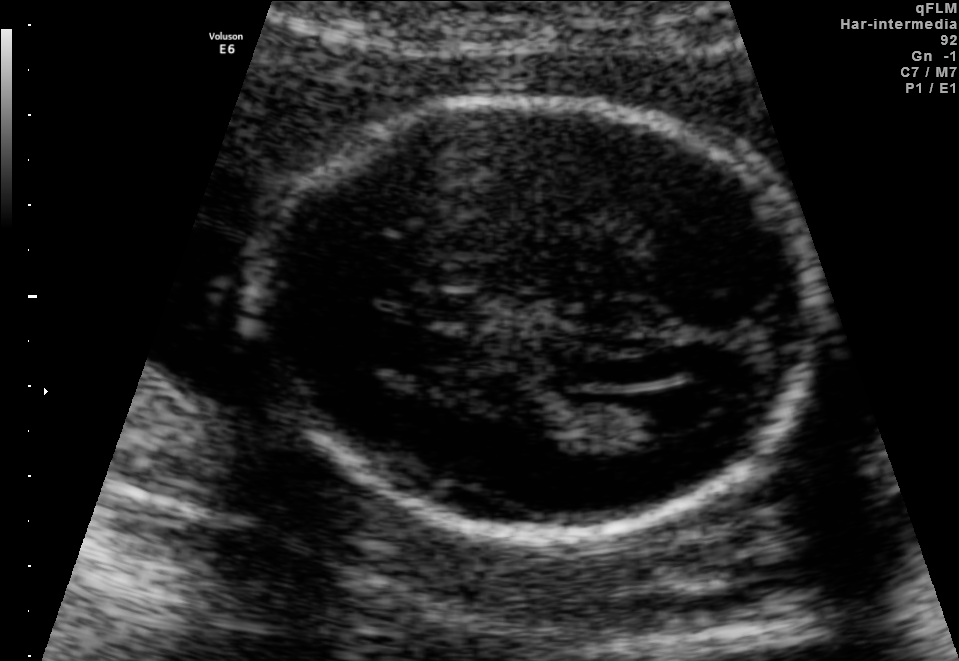
In this fetal brain, trans-ventricular plane, give bounding boxes for the head outline, cavum septum pellucidum (CSP), and lateral ventricle (LV), where visible.

Head: [238,91,829,544]
CSP: [385,283,497,332]
Lateral ventricle: [616,384,711,450]